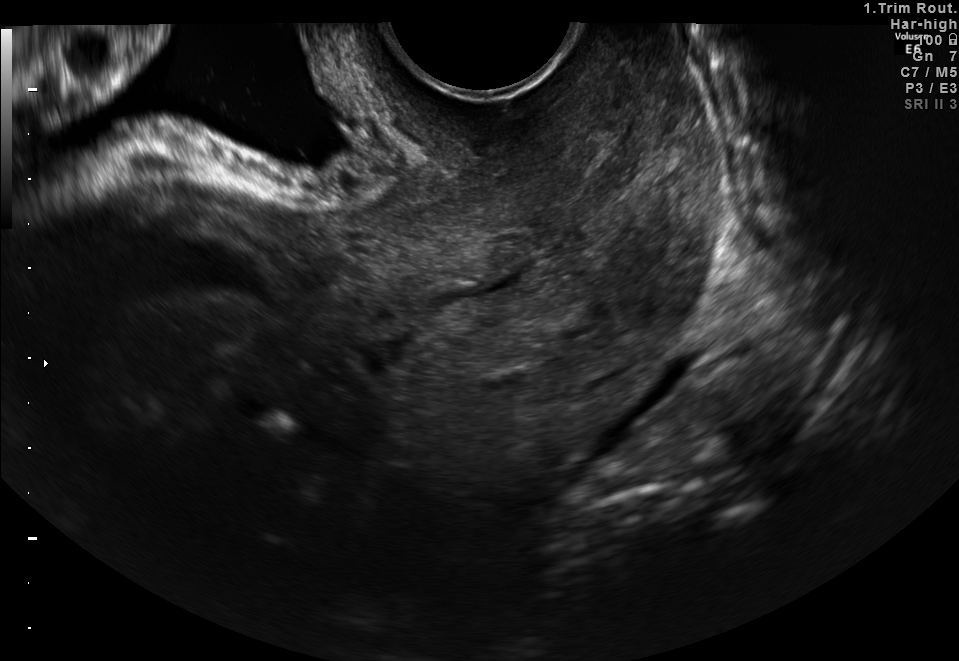
Classify this ultrasound image as one of these — fetal abdomen, fetal brain, fetal femur, fetal thorax, maternal cervix, or other. If it's fetal brain and one of the three standard brain planes (trans-thalamic, trans-cerebellum, trans-ventricular), name which.

Maternal cervix